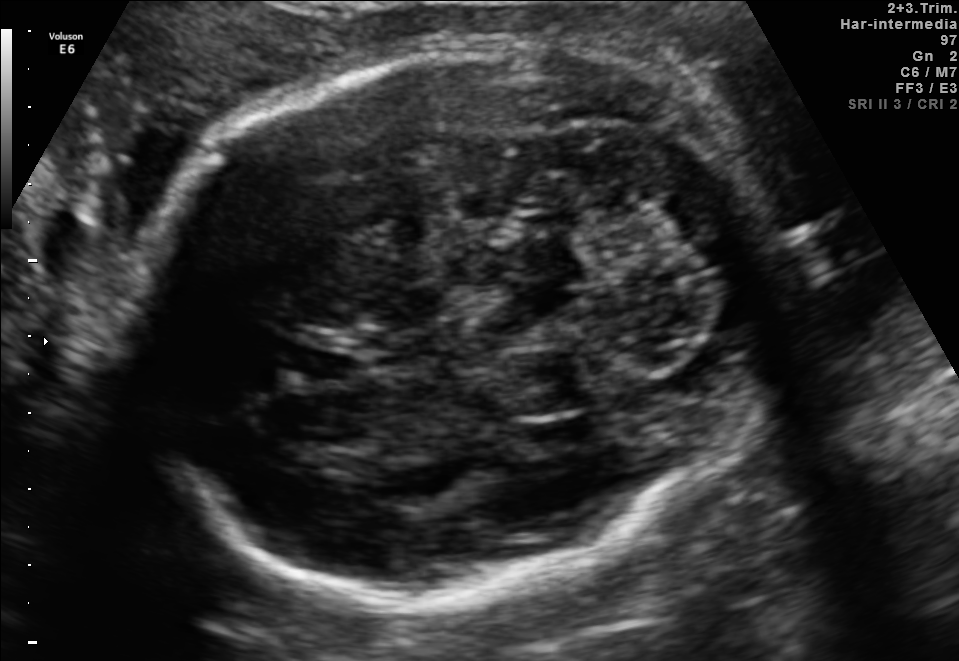
Fetal brain, trans-cerebellum plane. Where is the cavum septum pellucidum?

CSP bounding box: [285,337,367,389]